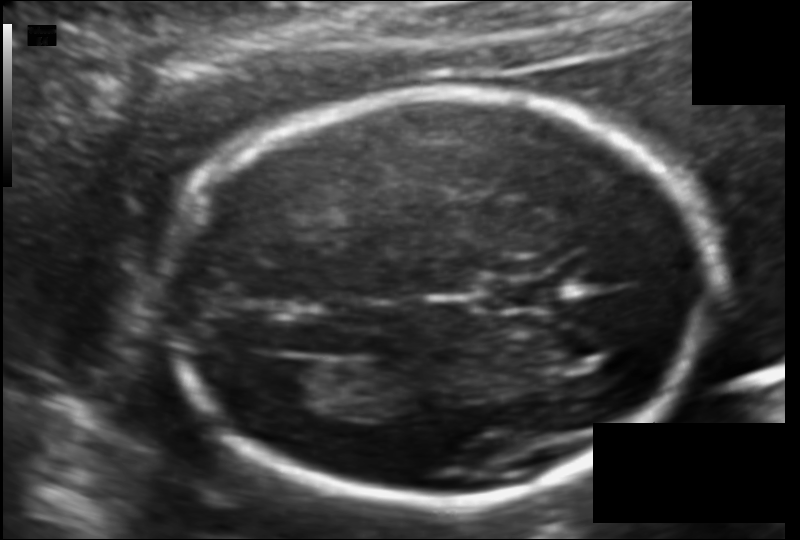
From this fetal ultrasound, estimate the head circumference (image width 88.5 mm).

Head circumference: 170.9 mm.